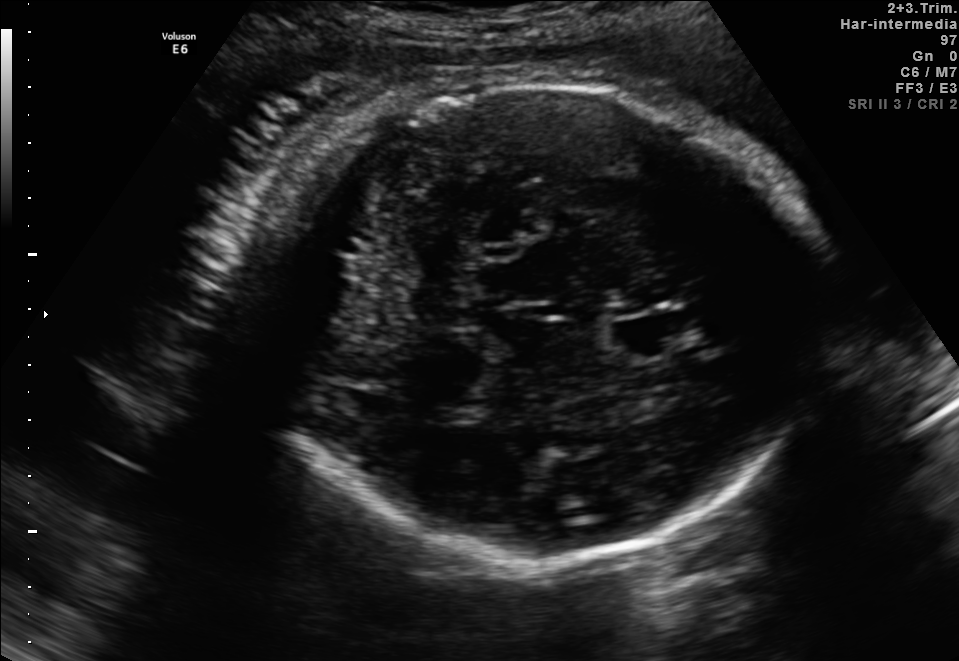
In this fetal brain, trans-thalamic plane, give bounding boxes for the head outline, cavum septum pellucidum (CSP), and lateral ventricle (LV), where visible.

Head: [225,83,818,562]
CSP: [611,310,693,359]